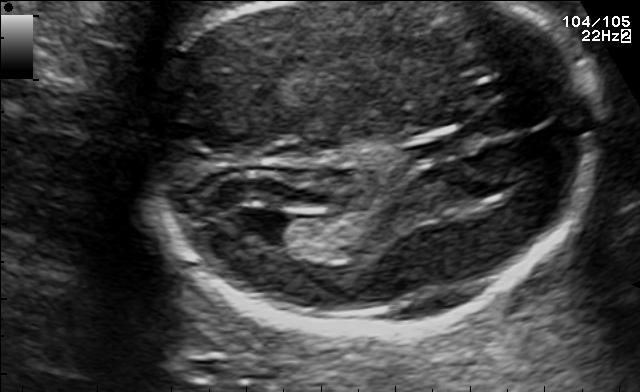
In this fetal brain, trans-ventricular plane, give the bounding box of the cavum septum pellucidum.

[398,116,487,173]